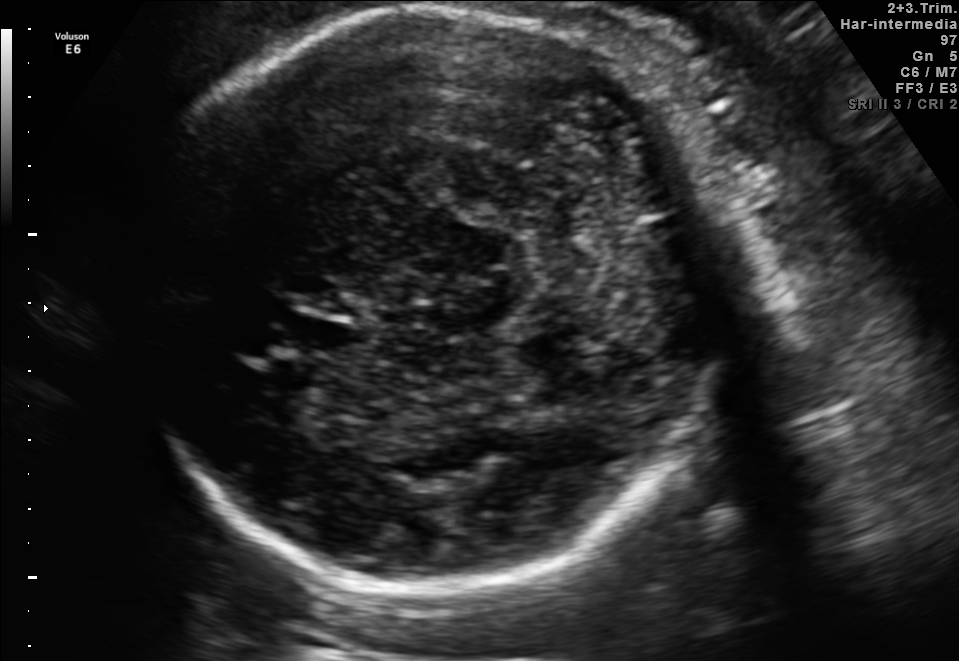
In this fetal brain, trans-cerebellum plane, give bounding boxes for the head outline, cavum septum pellucidum (CSP), and lateral ventricle (LV), where visible.

Head: [127,8,744,587]